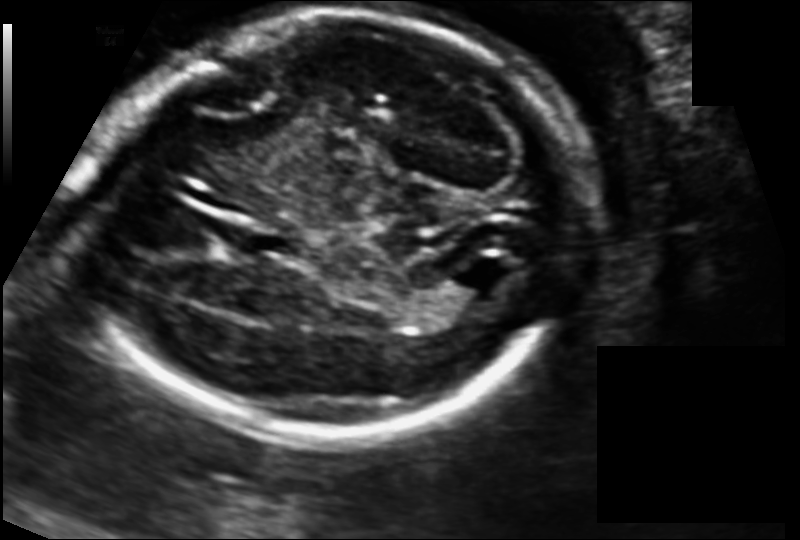
Estimate the fetal head circumference from this 2D ultrasound.

Head circumference: 184.5 mm (image width 100.4 mm).